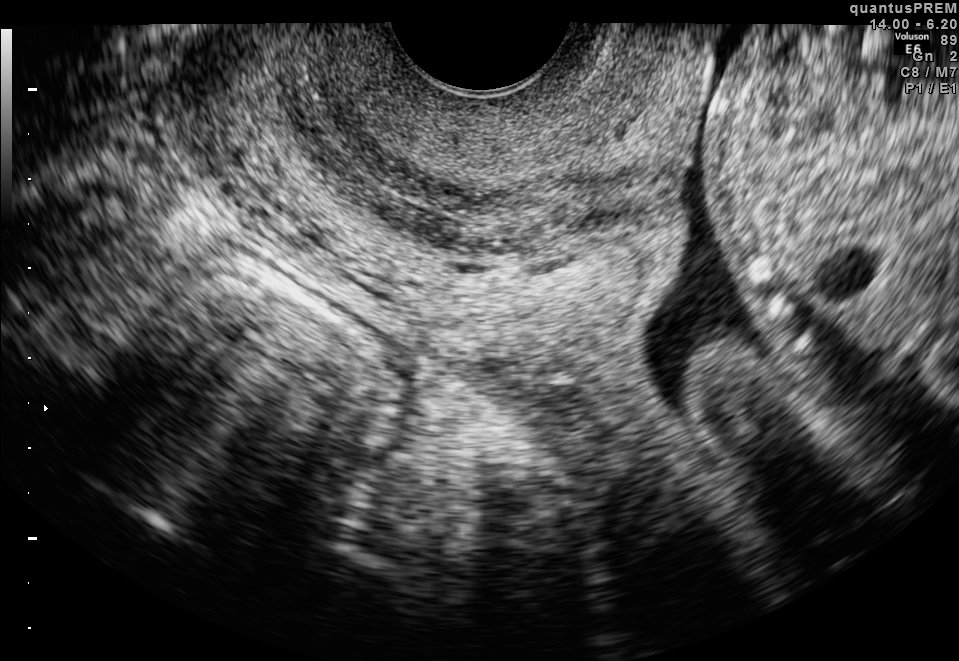
Which standard ultrasound plane is shown: fetal abdomen, fetal brain, fetal femur, fetal thorax, maternal cervix, or other? If it's fetal brain and one of the three standard brain planes (trans-thalamic, trans-cerebellum, trans-ventricular), name which.

Maternal cervix